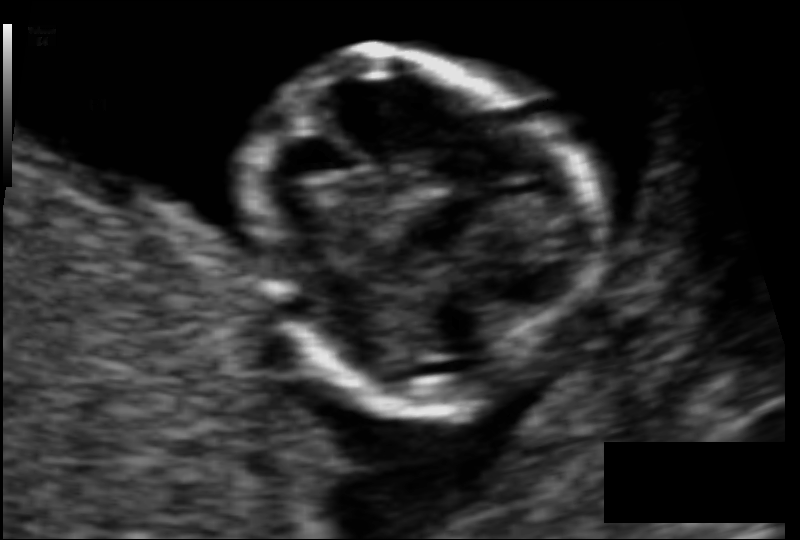
From this fetal ultrasound, estimate the head circumference (image width 54.6 mm).

Head circumference: 75.8 mm.